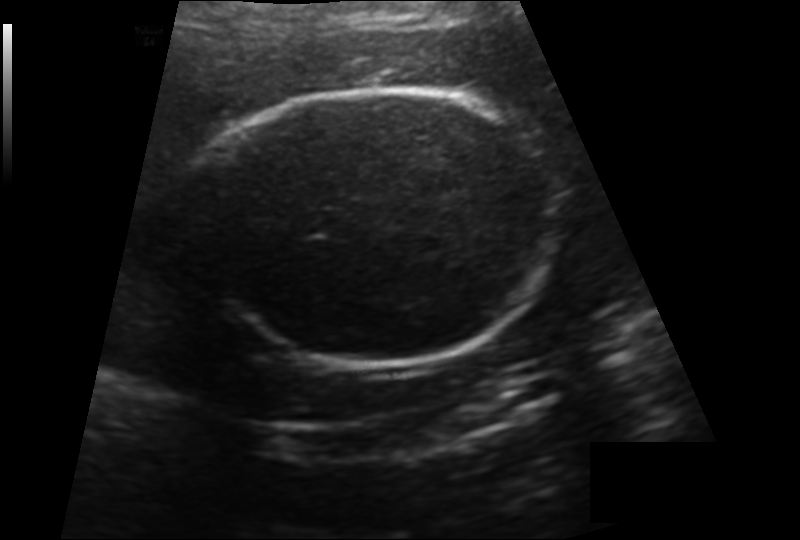
Fetal head ultrasound. Image width: 133.0 mm. Locate the fetal head.

Head: [199,87,552,364]